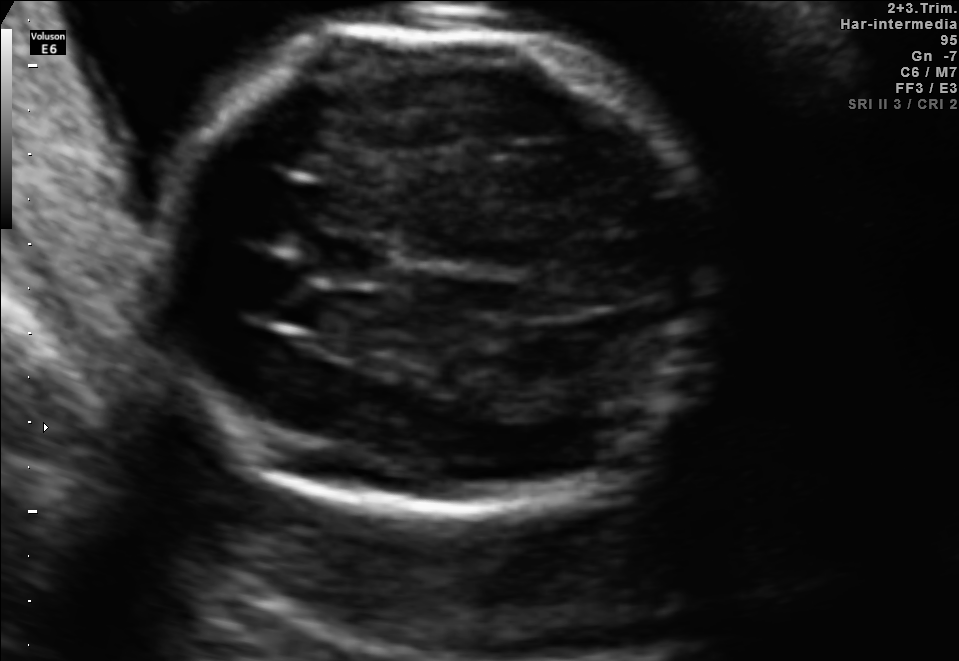
Fetal brain, trans-thalamic plane. Where is the fetal head?

Head bounding box: [143,26,710,519]